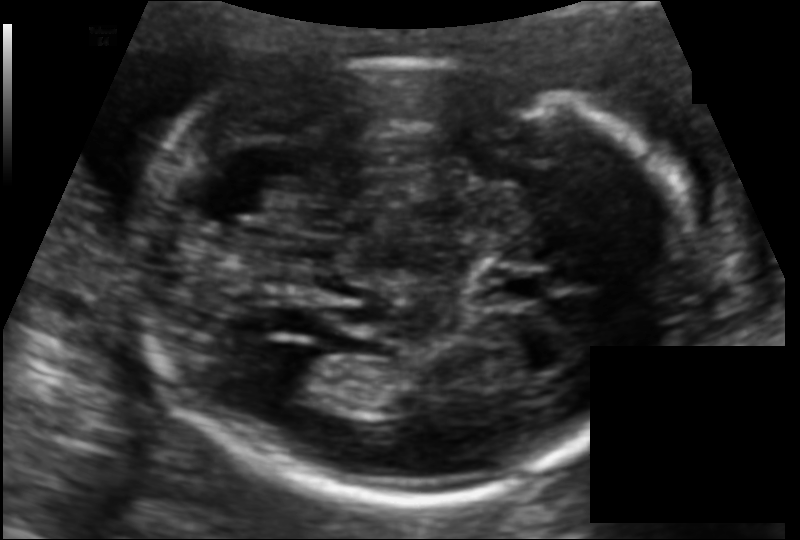
Fetal head ultrasound. Image width: 91.9 mm. Where is the cavum septum pellucidum?

CSP bounding box: [478,260,556,311]